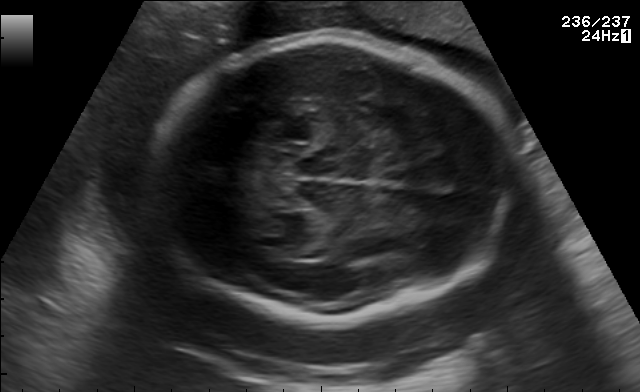
In this fetal brain, trans-thalamic plane, give bounding boxes for the head outline, cavum septum pellucidum (CSP), and lateral ventricle (LV), where visible.

Head: [154,35,498,317]